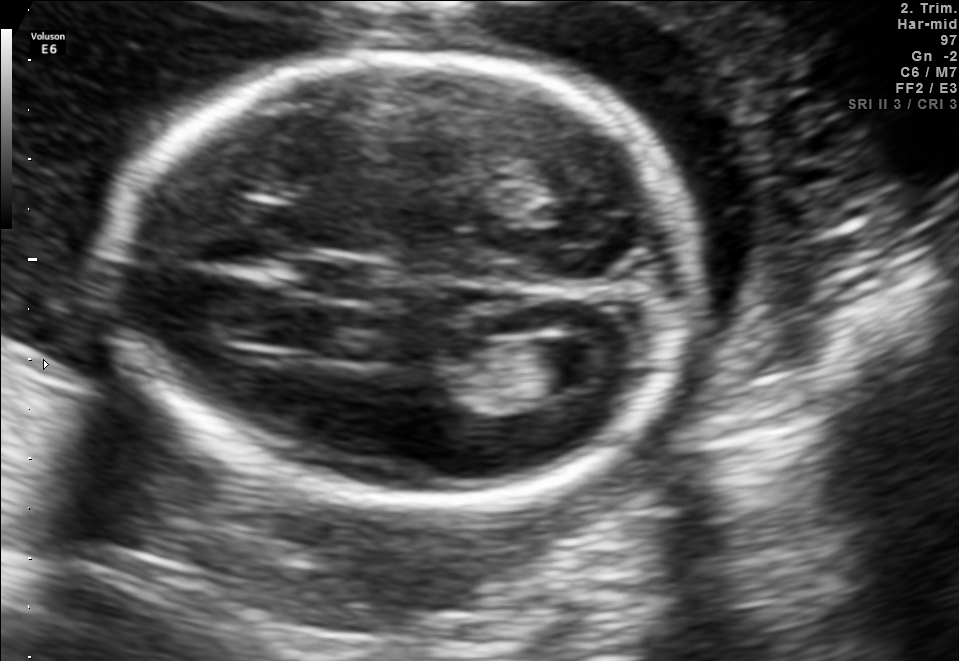
In this fetal brain, trans-ventricular plane, give the bounding box of the cavum septum pellucidum.

[293,257,374,302]